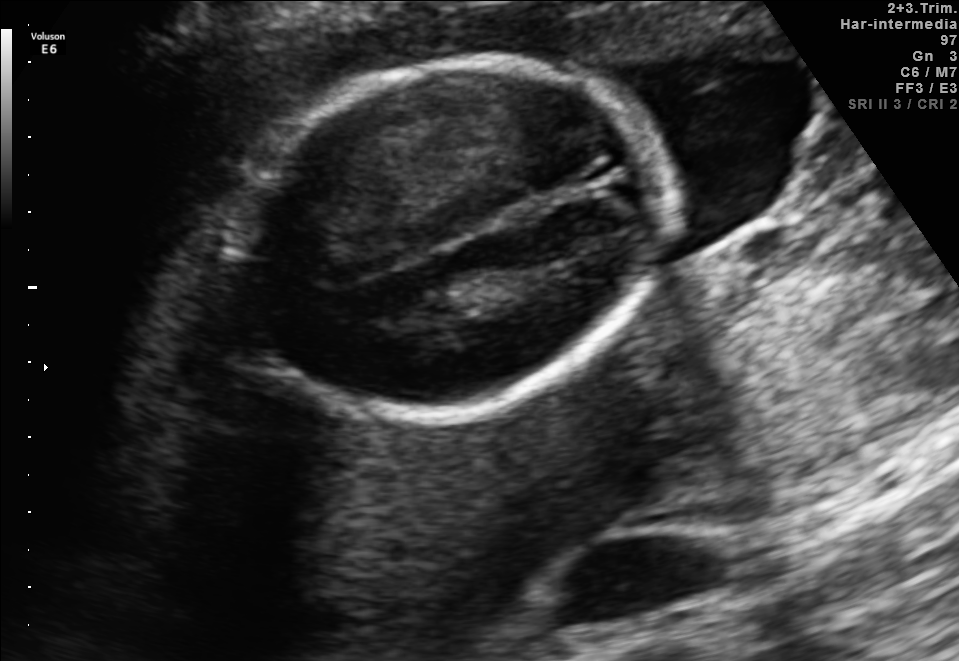
In this fetal brain, trans-thalamic plane, give bounding boxes for the head outline, cavum septum pellucidum (CSP), and lateral ventricle (LV), where visible.

Head: [231,61,668,414]